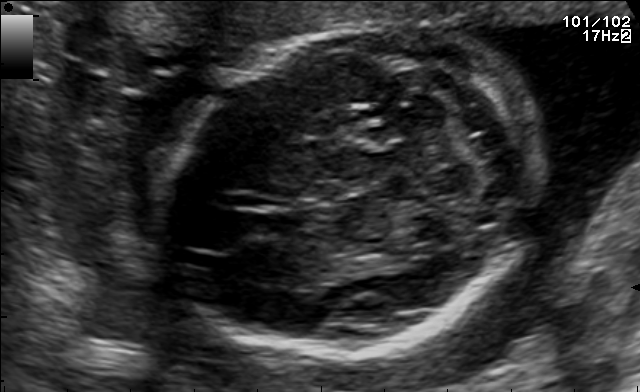
Fetal brain, trans-cerebellum plane. Where is the fetal head?

Head bounding box: [168,27,532,354]